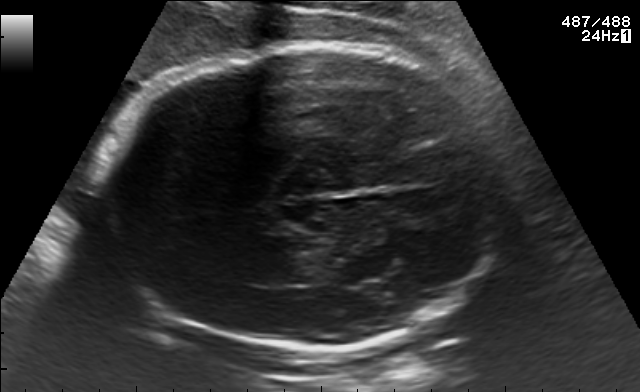
In this fetal brain, trans-thalamic plane, give the bounding box of the fetal head.

[93,45,503,349]